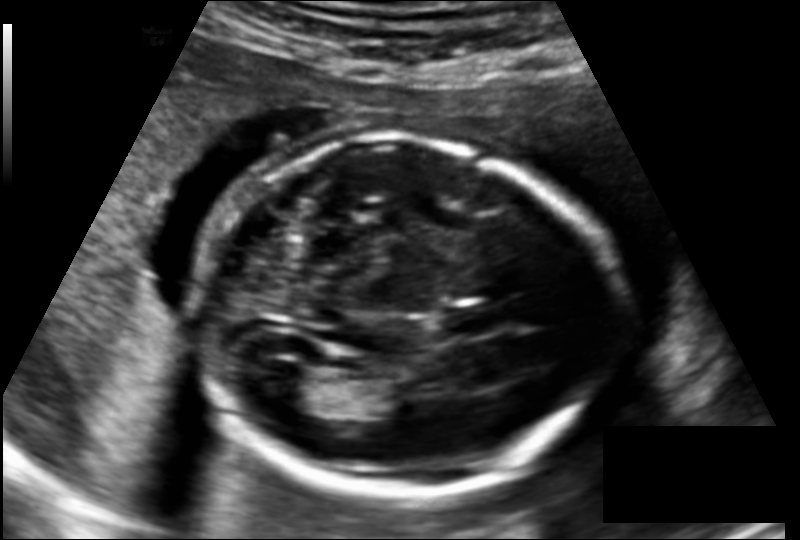
Fetal head ultrasound. Image width: 115.9 mm. Locate the fetal head.

Head: [196,141,621,498]